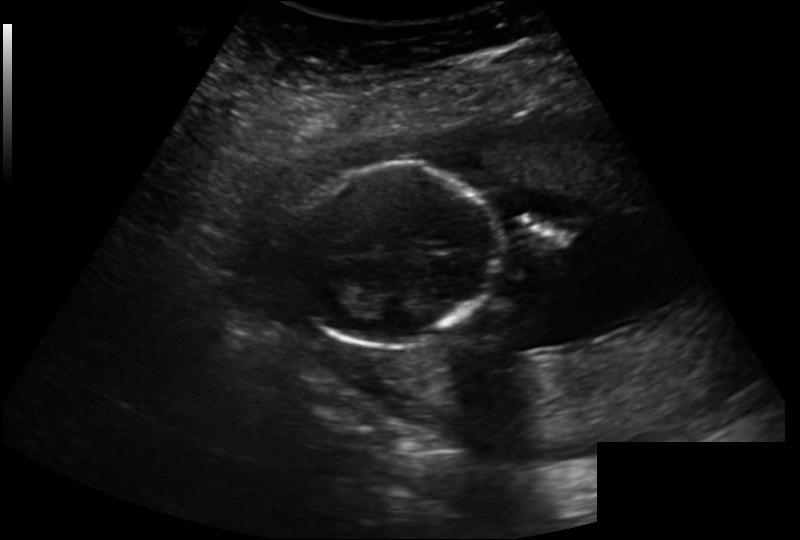
Fetal head ultrasound. Image width: 161.6 mm. Give [x1,y1,x2,y2] bounding boxes for each visible structure among: fetal head, CSP, LV.

Head: [294,162,496,349]